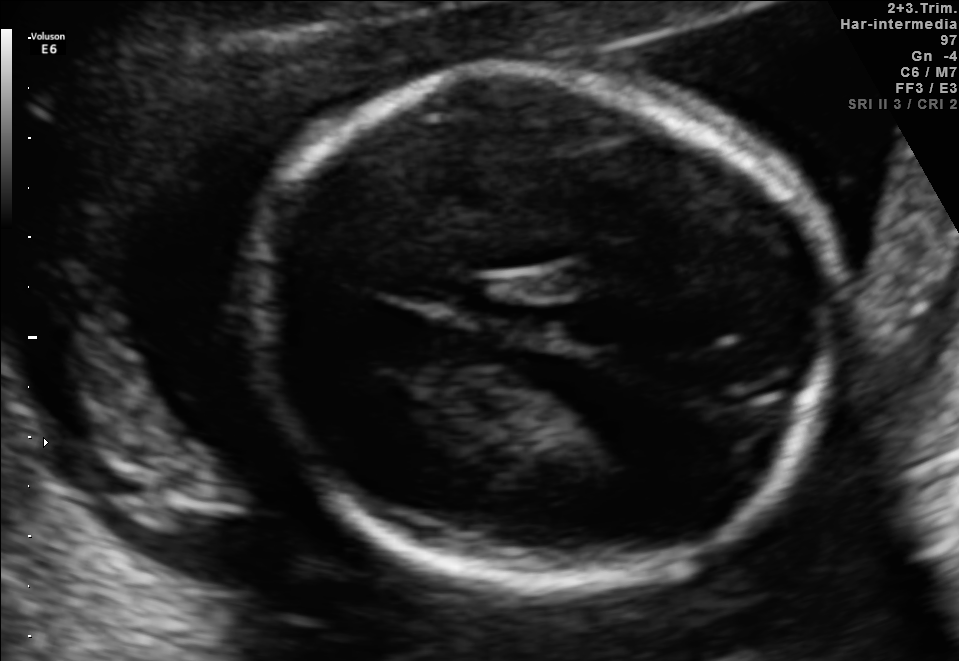
Fetal brain, trans-thalamic plane. Where is the fetal head?

Head bounding box: [250,61,831,582]